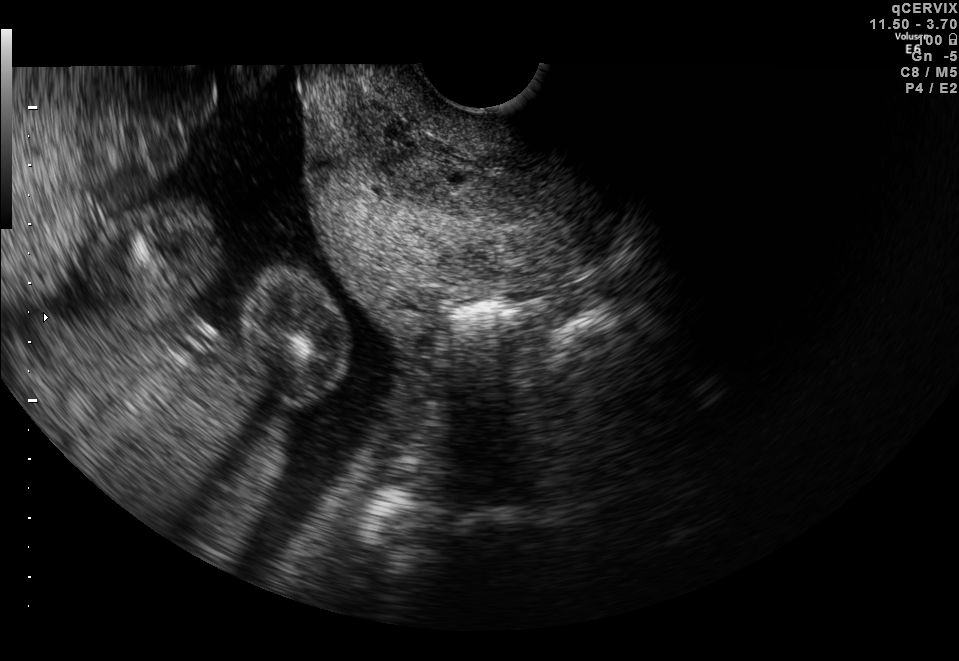
Identify the standard plane in this ultrasound image: fetal abdomen, fetal brain, fetal femur, fetal thorax, maternal cervix, or other. If it's fetal brain and one of the three standard brain planes (trans-thalamic, trans-cerebellum, trans-ventricular), name which.

Maternal cervix